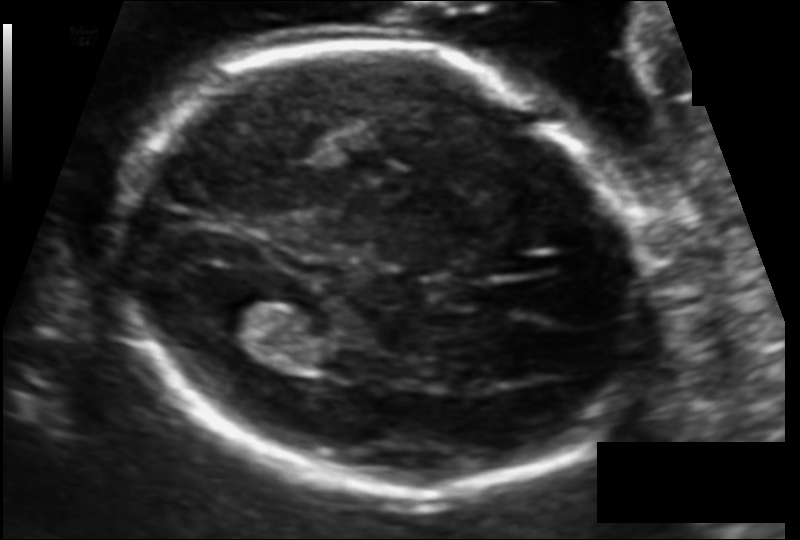
Fetal head ultrasound. Image width: 92.8 mm. Where is the lateral ventricle?

Lateral ventricle bounding box: [199,274,292,351]